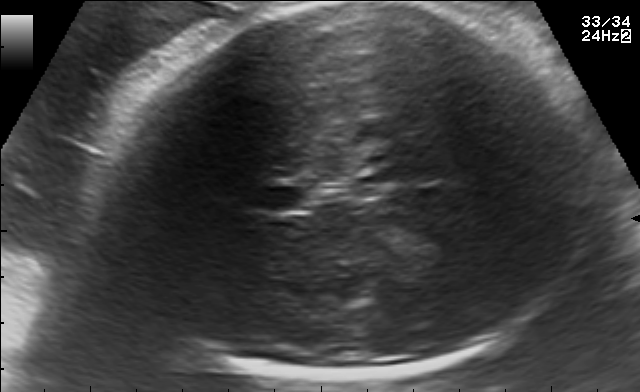
In this fetal brain, trans-thalamic plane, give the bounding box of the cavum septum pellucidum.

[256,187,303,211]